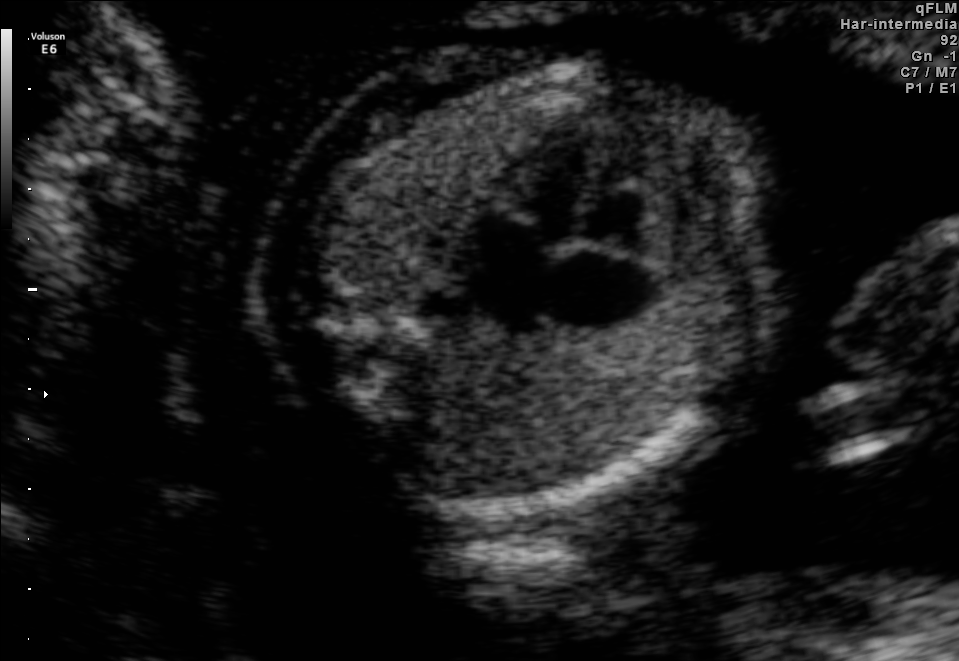
Which standard ultrasound plane is shown: fetal abdomen, fetal brain, fetal femur, fetal thorax, maternal cervix, or other? If it's fetal brain and one of the three standard brain planes (trans-thalamic, trans-cerebellum, trans-ventricular), name which.

Fetal thorax